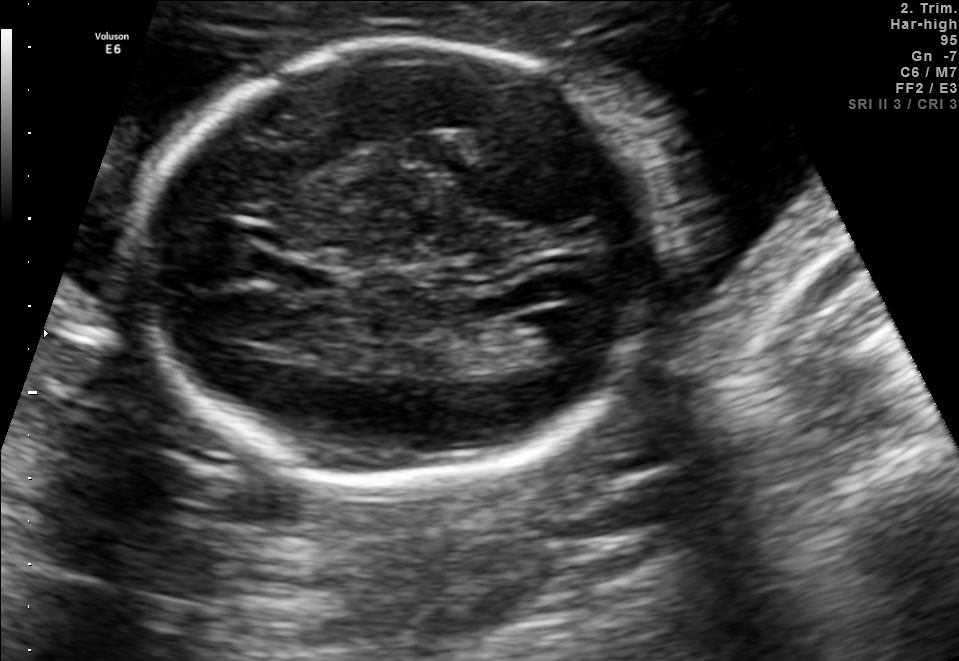
Fetal brain, trans-ventricular plane. Locate the fetal head and, if visible, the cavum septum pellucidum (CSP) and lateral ventricle (LV). Give bounding boxes as [x1,y1,x2,y2].

Head: [122,33,687,488]
CSP: [297,270,332,289]
Lateral ventricle: [519,298,614,362]